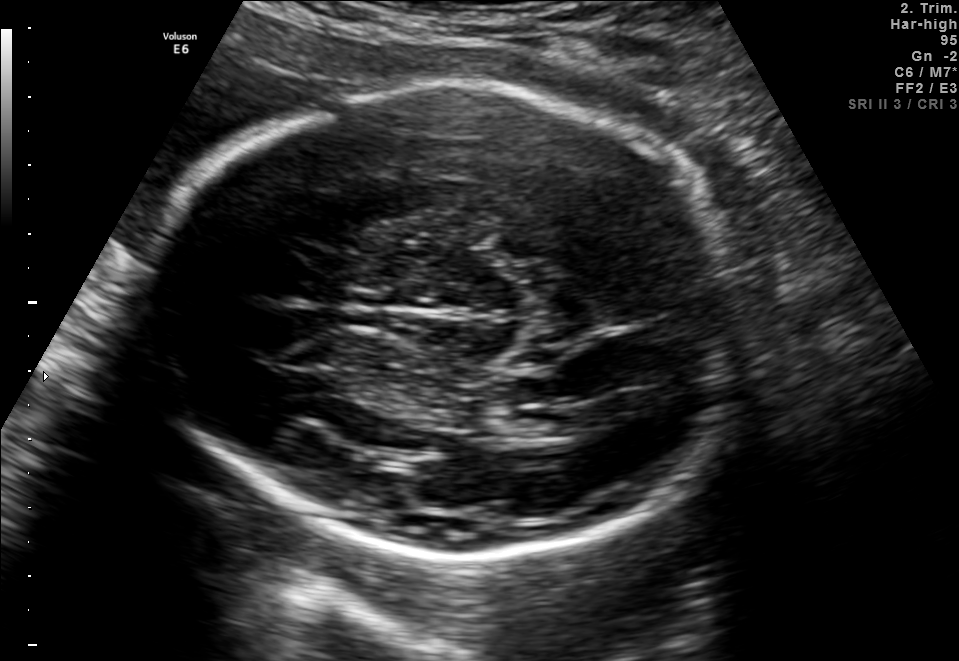
In this fetal brain, trans-thalamic plane, give the bounding box of the lateral ventricle.

[509,404,587,442]